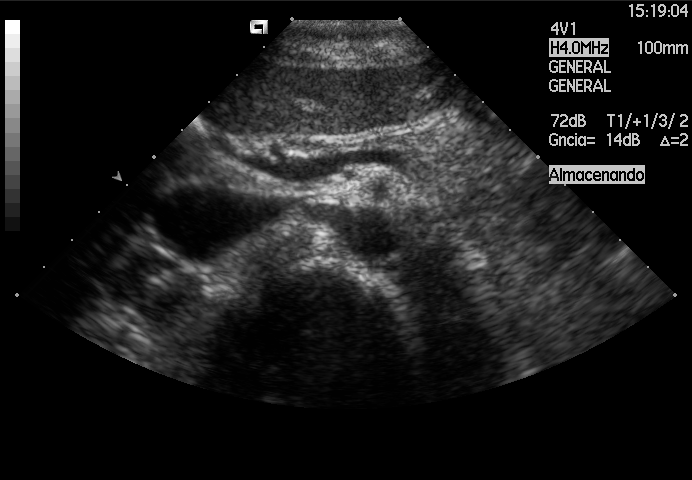
Which standard ultrasound plane is shown: fetal abdomen, fetal brain, fetal femur, fetal thorax, maternal cervix, or other? If it's fetal brain and one of the three standard brain planes (trans-thalamic, trans-cerebellum, trans-ventricular), name which.

Other